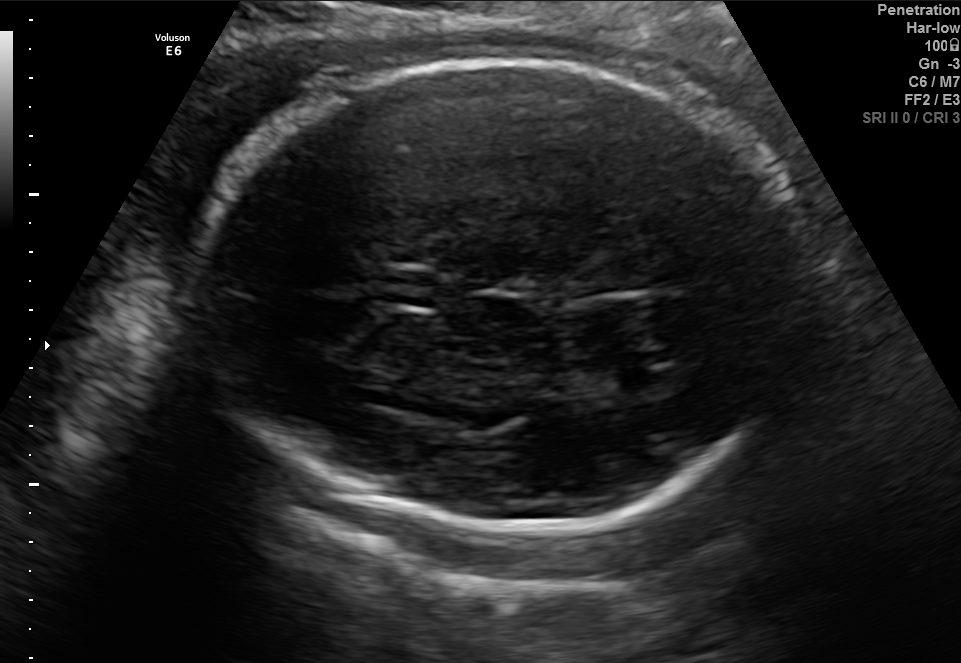
In this fetal brain, trans-thalamic plane, give the bounding box of the fetal head.

[192,59,821,532]